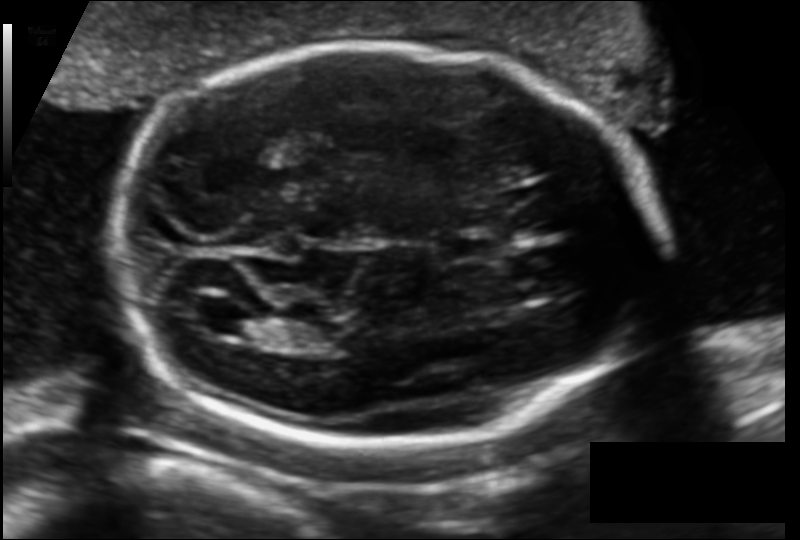
Fetal head ultrasound. Image width: 103.4 mm. Locate the fetal head.

Head: [113,45,658,441]